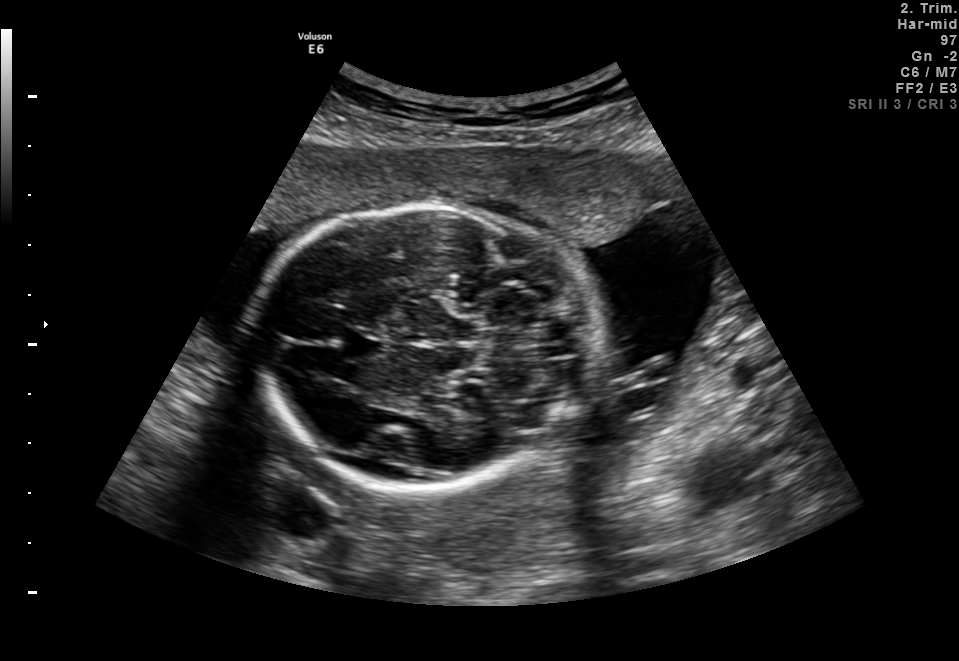
Fetal brain, trans-cerebellum plane. Locate the fetal head and, if visible, the cavum septum pellucidum (CSP) and lateral ventricle (LV). Give bounding boxes as [x1,y1,x2,y2].

Head: [254,202,595,491]
CSP: [341,327,383,359]